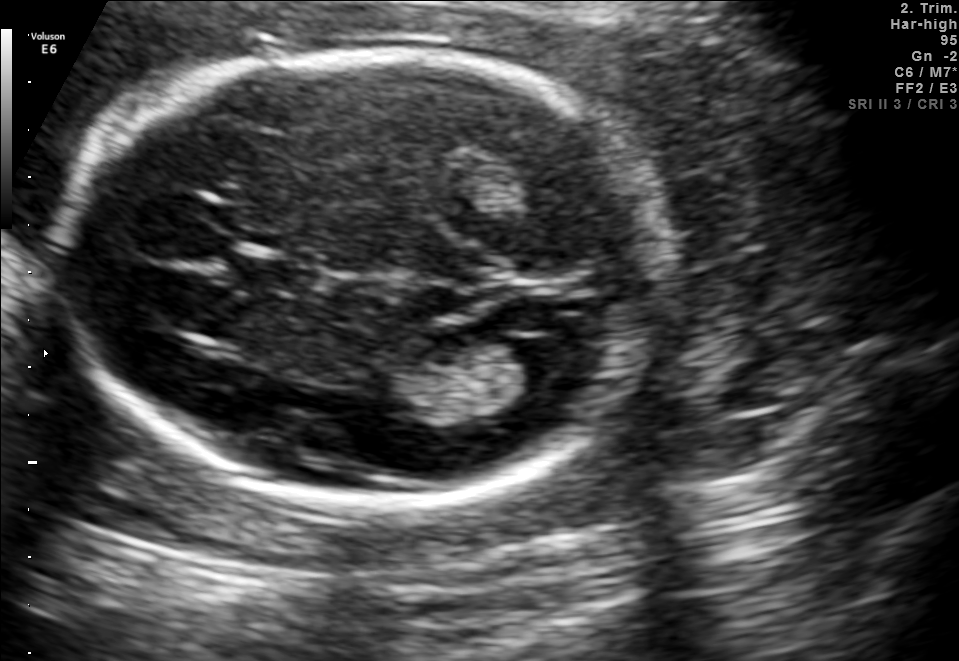
Fetal brain, trans-ventricular plane. Locate the fetal head.

Head: [54,47,677,506]